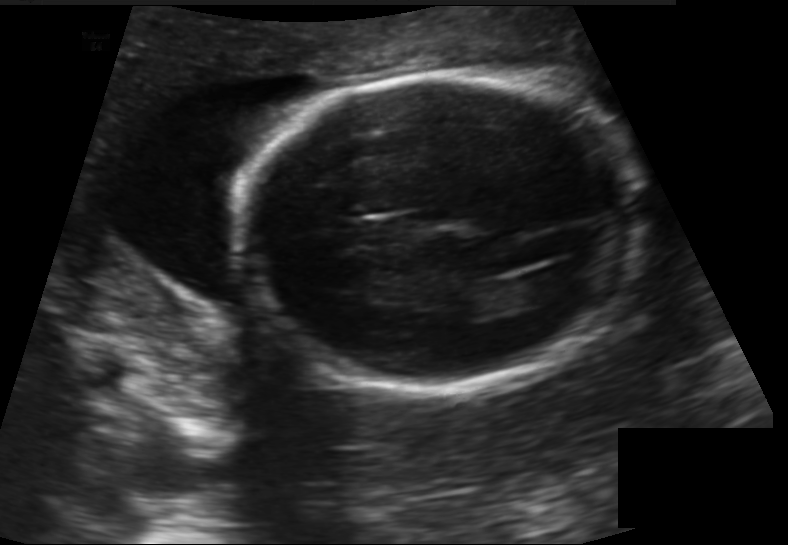
Measure the fetal head circumference shown in this ultrasound image. Image width: 122.2 mm.

Head circumference: 177.6 mm.